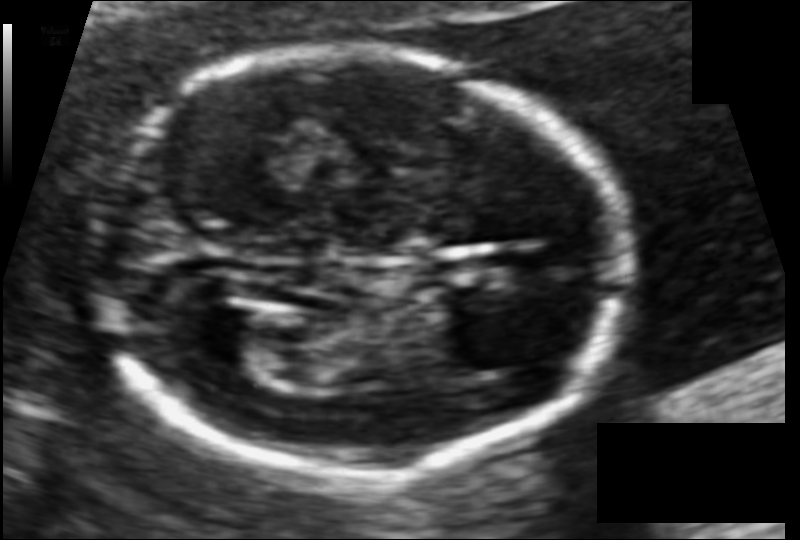
Measure the fetal head circumference shown in this ultrasound image. Image width: 69.9 mm.

Head circumference: 135.4 mm.